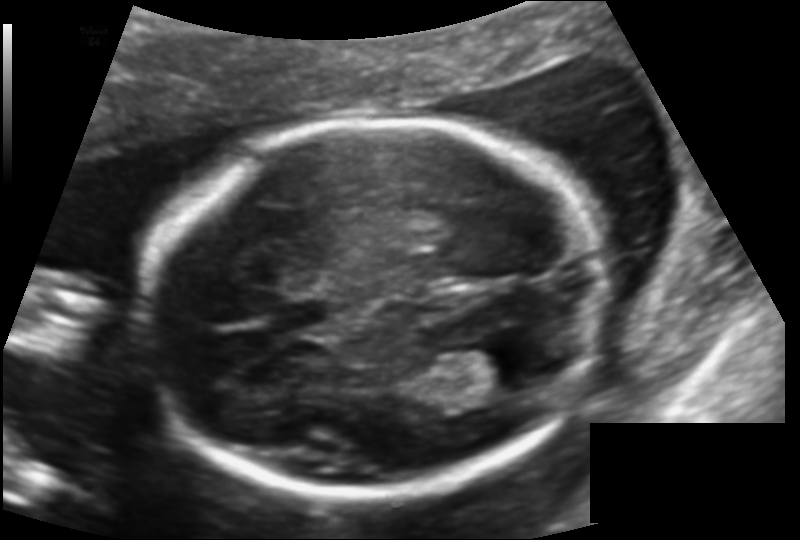
From this fetal ultrasound, estimate the head circumference (image width 105.2 mm).

Head circumference: 177.1 mm.